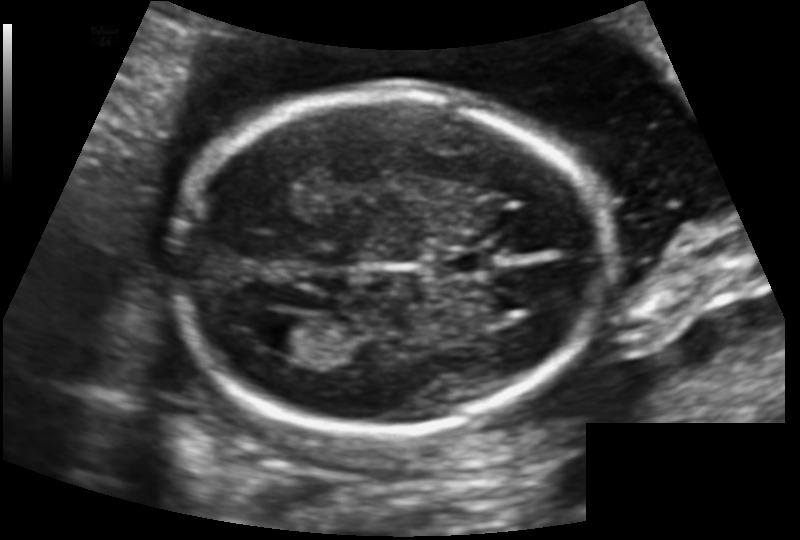
Fetal head ultrasound. Image width: 103.5 mm. Give [x1,y1,x2,y2] bounding boxes for each visible structure among: fetal head, CSP, LV.

Head: [176,92,604,433]
CSP: [432,248,494,277]
Lateral ventricle: [255,309,324,357]